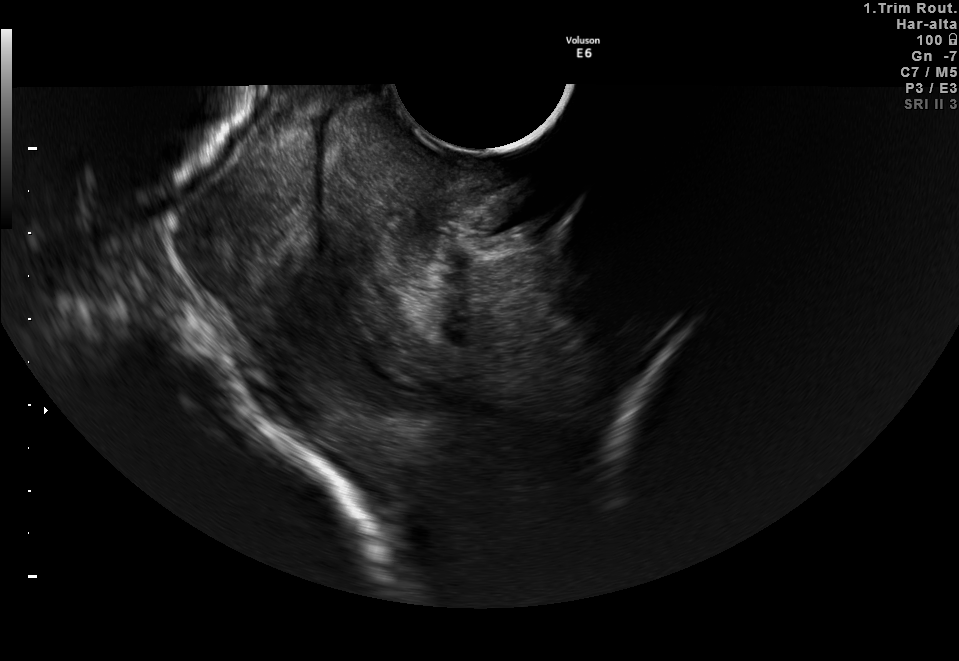
Identify the standard plane in this ultrasound image: fetal abdomen, fetal brain, fetal femur, fetal thorax, maternal cervix, or other. If it's fetal brain and one of the three standard brain planes (trans-thalamic, trans-cerebellum, trans-ventricular), name which.

Maternal cervix